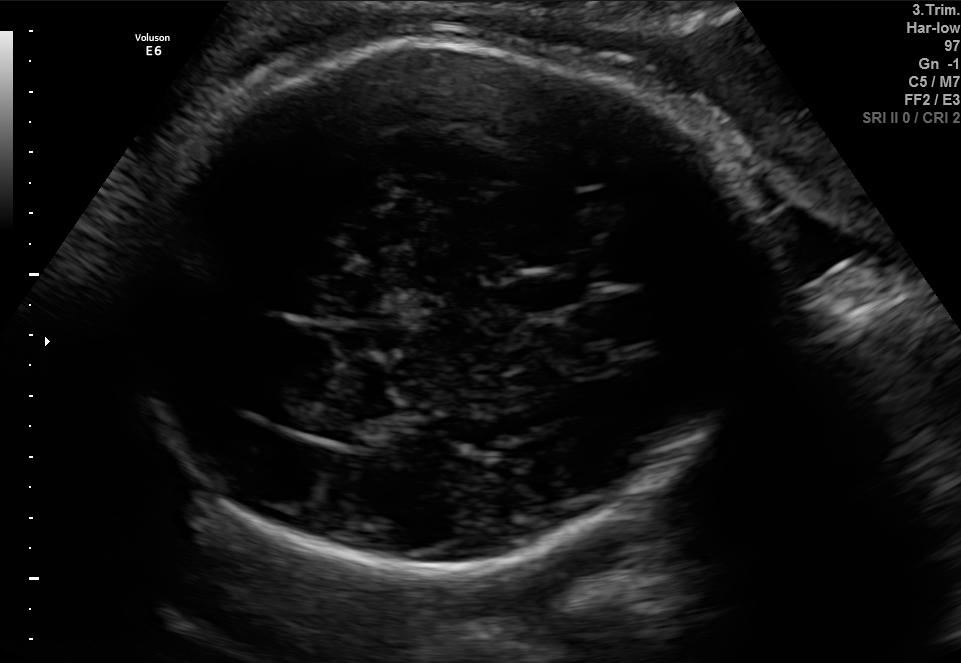
Fetal brain, trans-ventricular plane. Locate the fetal head.

Head: [108,35,781,582]